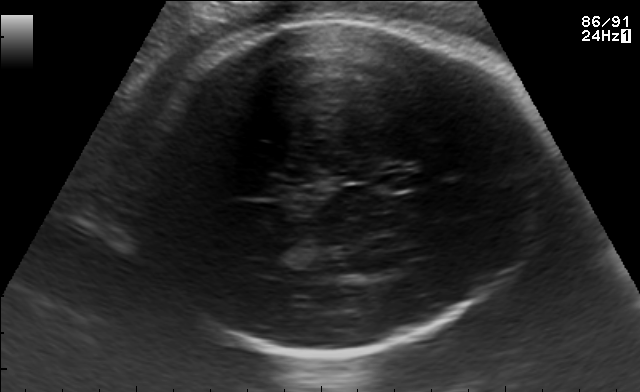
Fetal brain, trans-thalamic plane. Locate the fetal head and, if visible, the cavum septum pellucidum (CSP) and lateral ventricle (LV). Give bounding boxes as [x1,y1,x2,y2].

Head: [118,21,545,353]
CSP: [380,167,426,194]